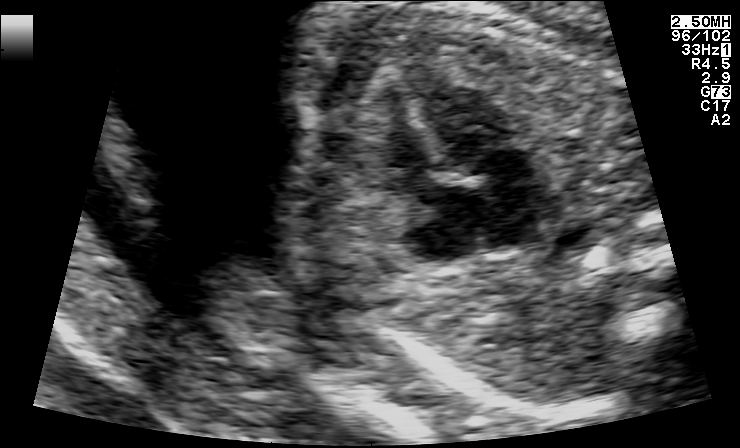
Which standard ultrasound plane is shown: fetal abdomen, fetal brain, fetal femur, fetal thorax, maternal cervix, or other? If it's fetal brain and one of the three standard brain planes (trans-thalamic, trans-cerebellum, trans-ventricular), name which.

Fetal thorax